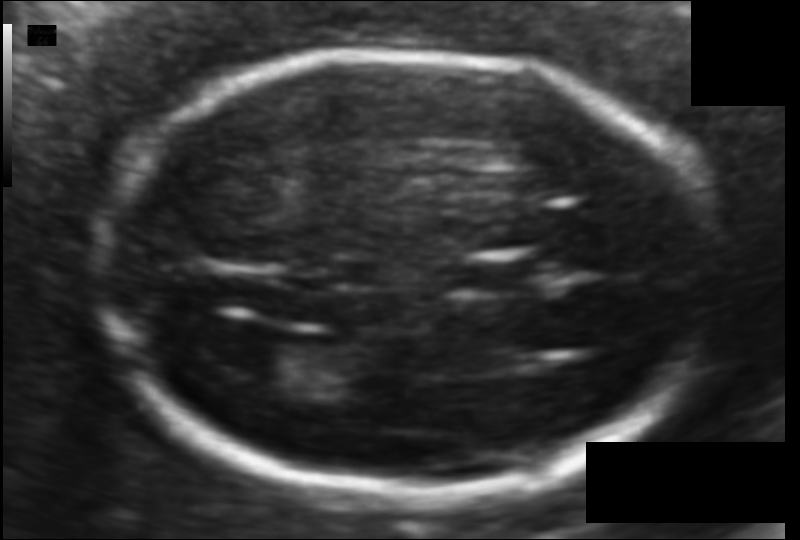
Fetal head ultrasound. Image width: 75.4 mm. Locate the fetal head.

Head: [103,52,713,499]